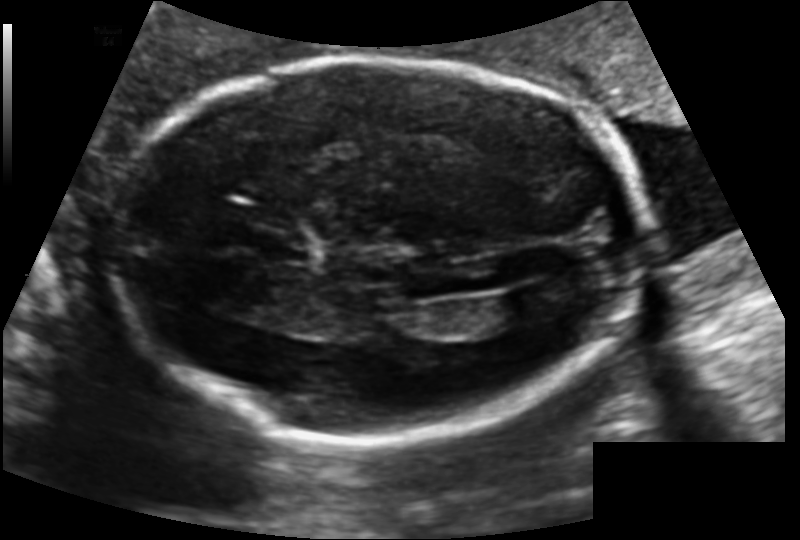
In this fetal head ultrasound, give the bounding box of the fetal head. Image width: 105.0 mm.

[112,56,650,440]